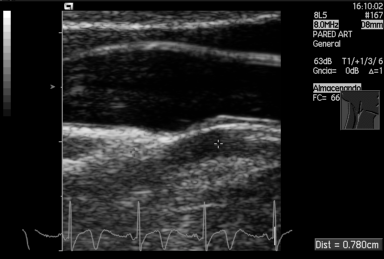
Which standard ultrasound plane is shown: fetal abdomen, fetal brain, fetal femur, fetal thorax, maternal cervix, or other? If it's fetal brain and one of the three standard brain planes (trans-thalamic, trans-cerebellum, trans-ventricular), name which.

Other